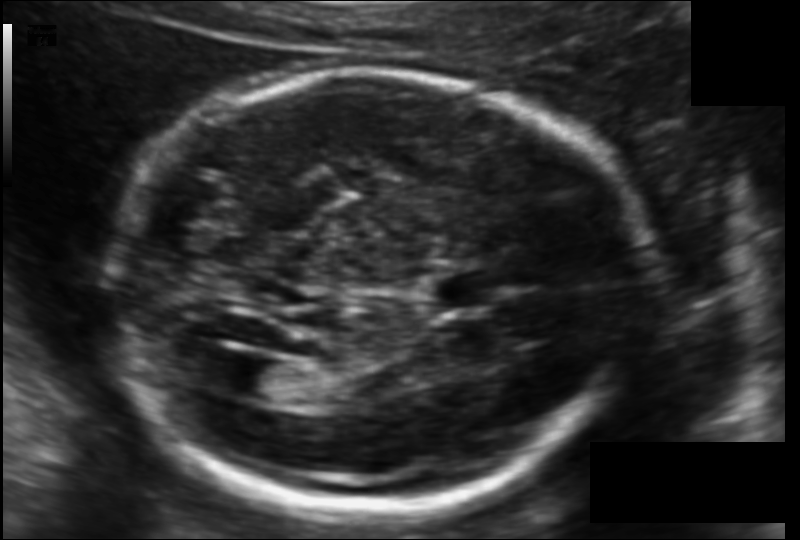
In this fetal head ultrasound, give bounding boxes for the head outline, cavum septum pellucidum (CSP), and lateral ventricle (LV), where visible. Image width: 95.3 mm.

Head: [104,69,634,510]
CSP: [428,262,504,317]
Lateral ventricle: [221,355,293,402]